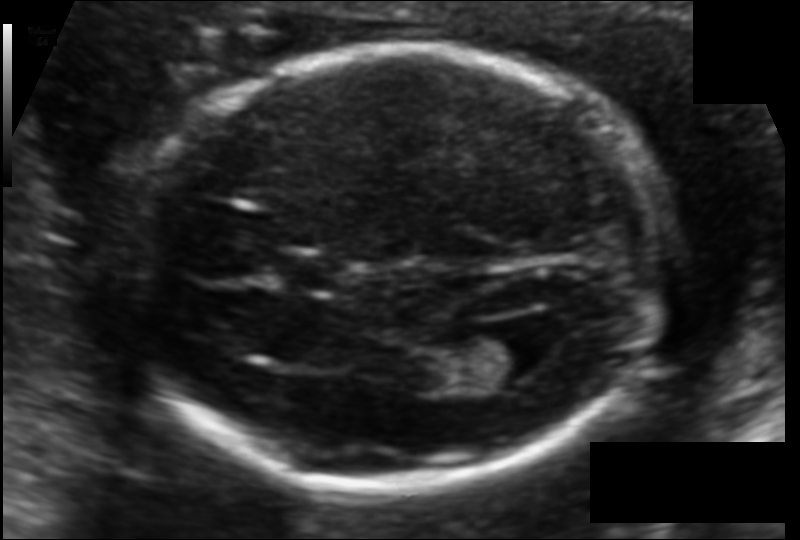
Fetal head ultrasound. Image width: 86.5 mm. Where is the cavum septum pellucidum?

CSP bounding box: [276,253,341,292]